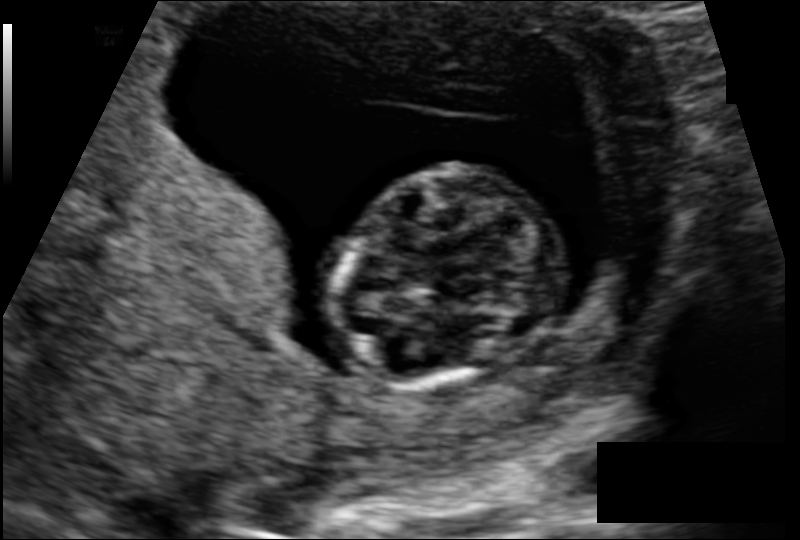
From this fetal ultrasound, estimate the head circumference (image width 86.1 mm).

Head circumference: 75.9 mm.